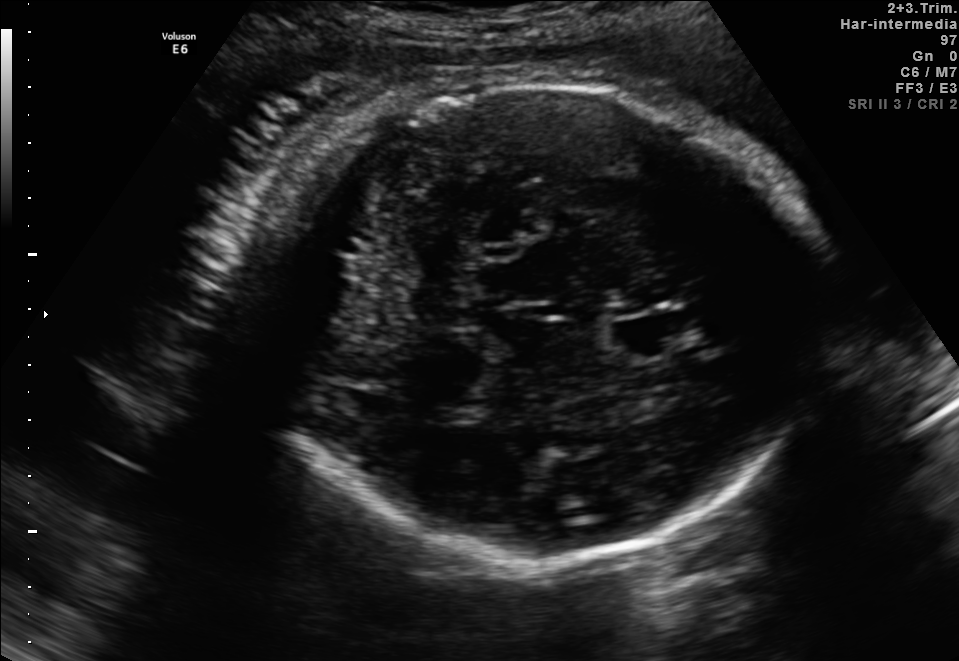
Fetal brain, trans-thalamic plane. Locate the cavum septum pellucidum.

CSP: [611,310,693,359]